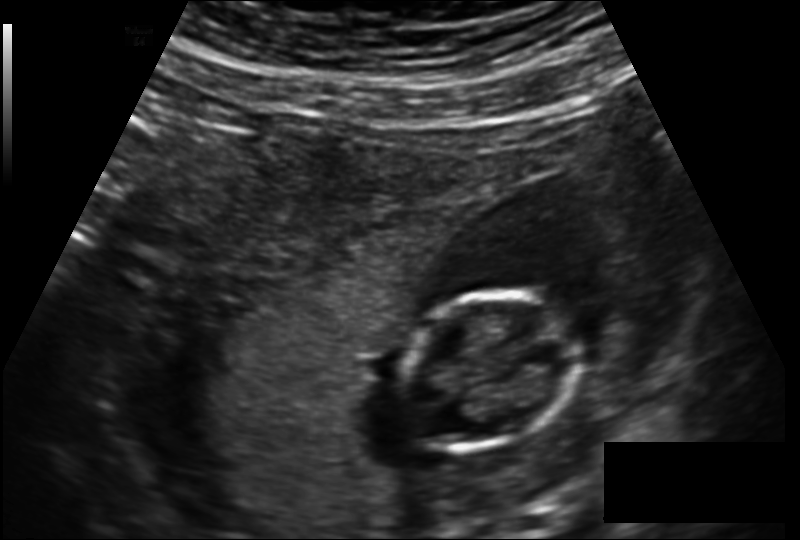
In this fetal head ultrasound, give the bounding box of the fetal head. Image width: 128.2 mm.

[395,291,578,452]